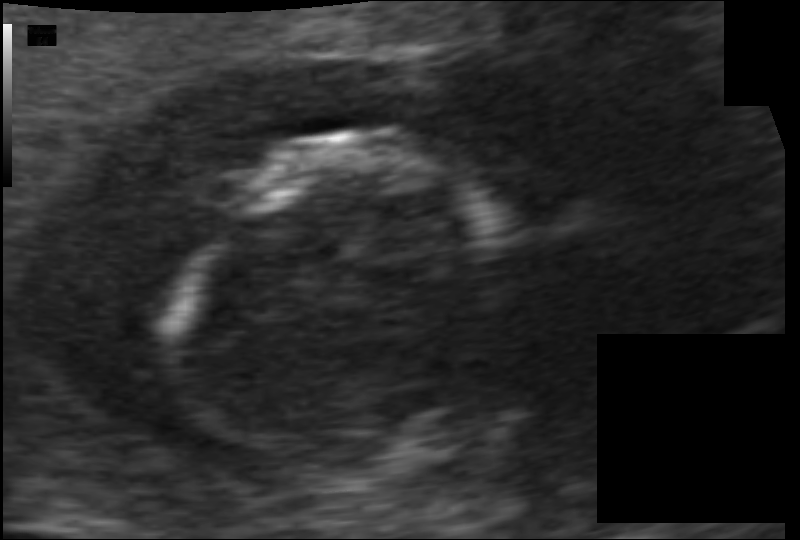
Fetal head ultrasound. Image width: 55.9 mm. Locate the fetal head.

Head: [180,135,496,457]